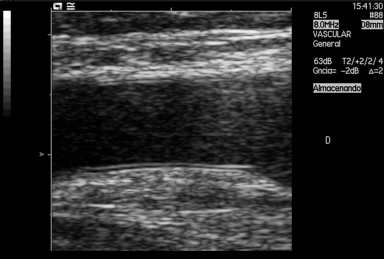
Identify the standard plane in this ultrasound image: fetal abdomen, fetal brain, fetal femur, fetal thorax, maternal cervix, or other. If it's fetal brain and one of the three standard brain planes (trans-thalamic, trans-cerebellum, trans-ventricular), name which.

Other